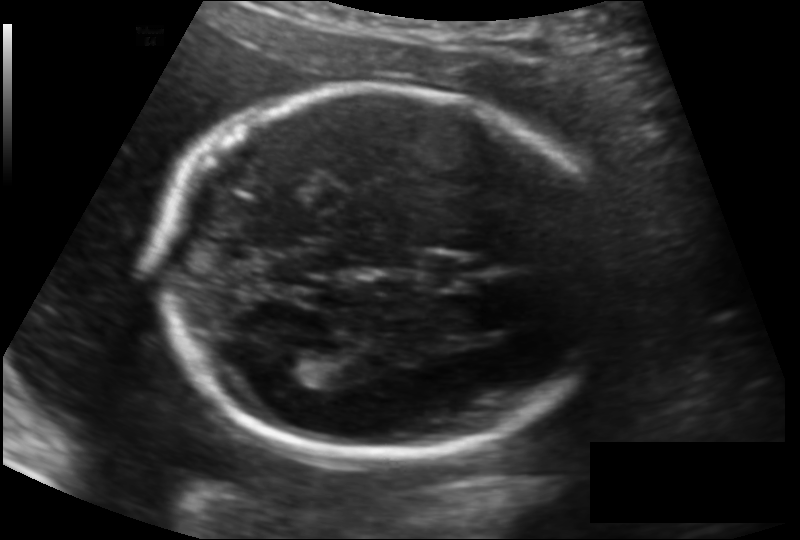
From this fetal ultrasound, estimate the head circumference (image width 107.5 mm).

Head circumference: 181.0 mm.